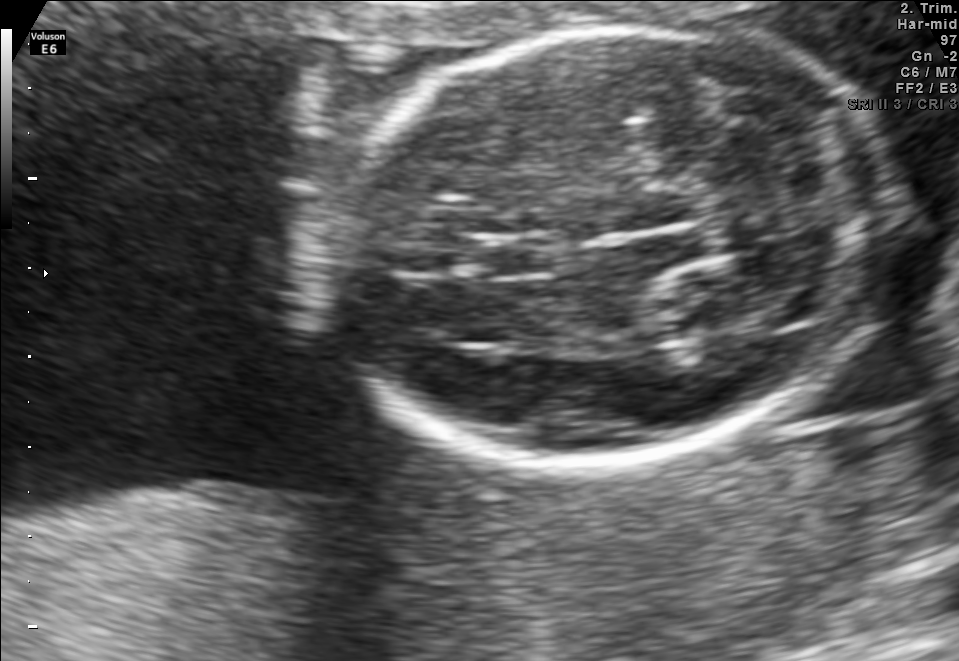
Fetal brain, trans-thalamic plane. Where is the fetal head?

Head bounding box: [317,30,898,461]